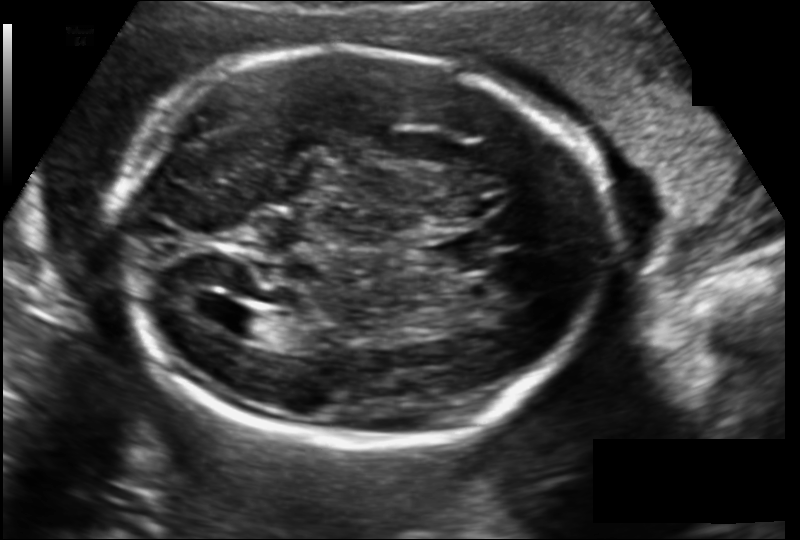
Estimate the fetal head circumference from this 2D ultrasound.

Head circumference: 214.0 mm (image width 119.2 mm).